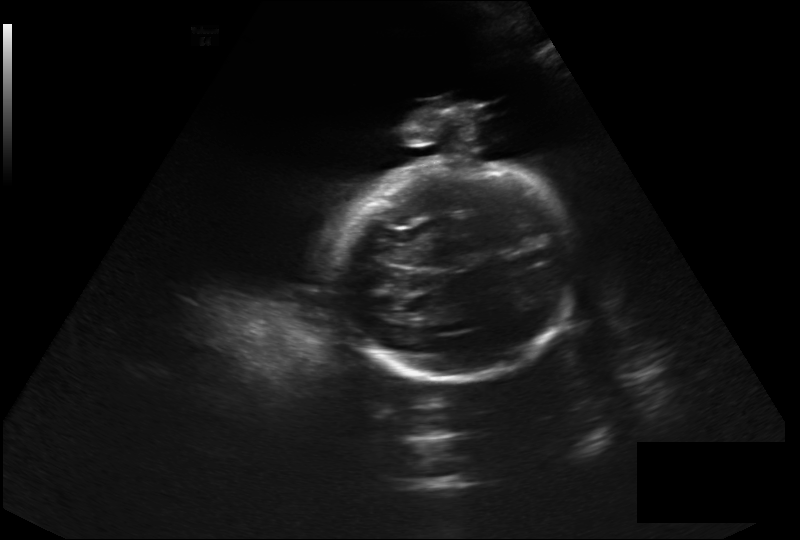
In this fetal head ultrasound, give bounding boxes for the head outline, cavum septum pellucidum (CSP), and lateral ventricle (LV), where visible. Image width: 261.1 mm.

Head: [330,159,574,382]